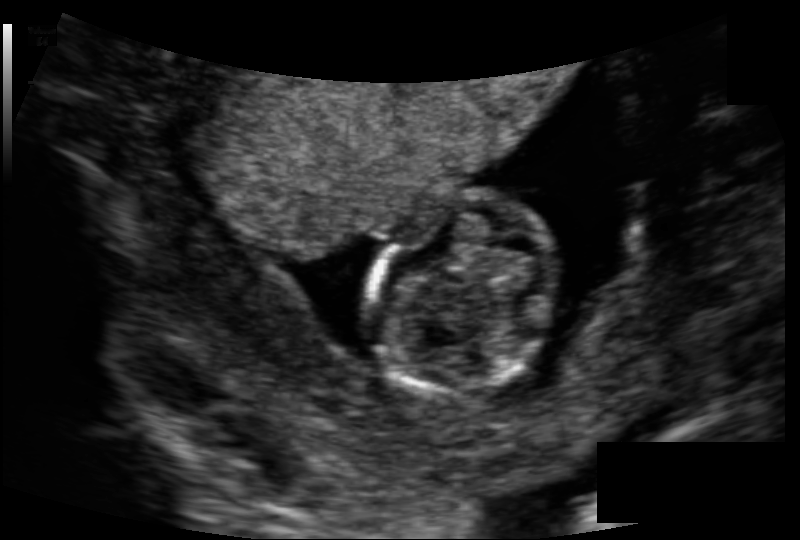
Fetal head ultrasound. Image width: 94.4 mm. Where is the fetal head?

Head bounding box: [371,193,561,391]